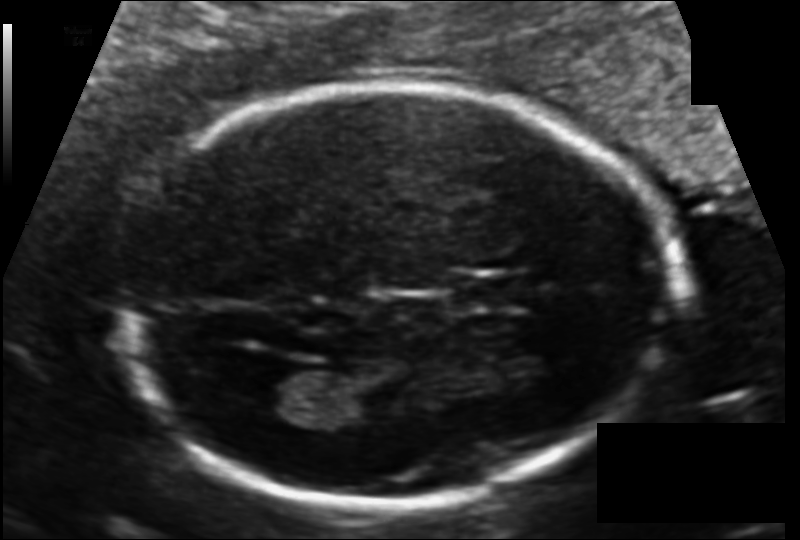
In this fetal head ultrasound, give the bounding box of the cavum septum pellucidum. Image width: 90.0 mm.

[451,276,526,309]